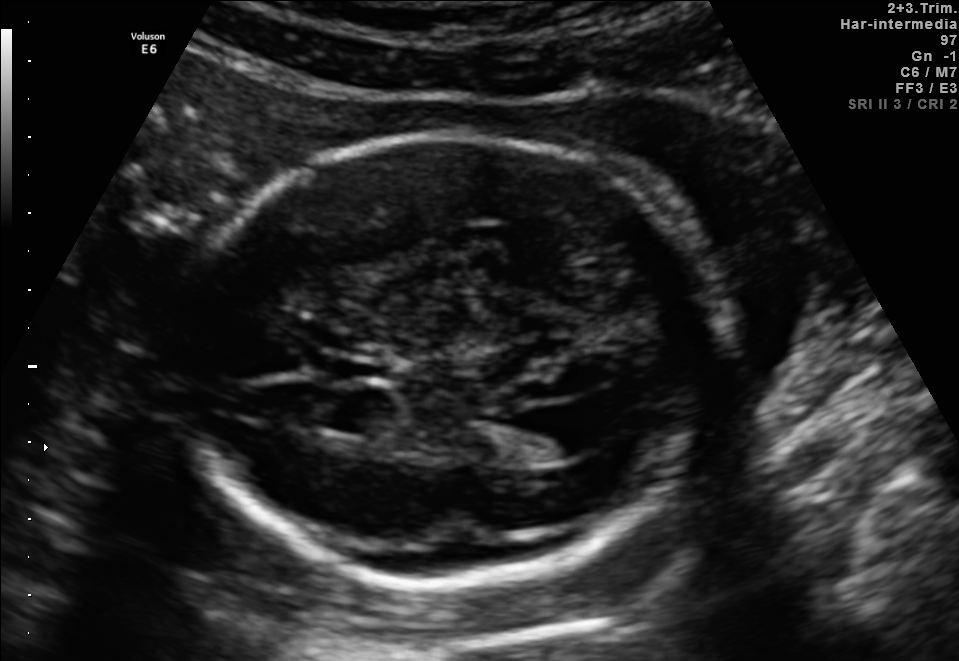
Fetal brain, trans-ventricular plane. Locate the cavum septum pellucidum.

CSP: [325,359,389,379]